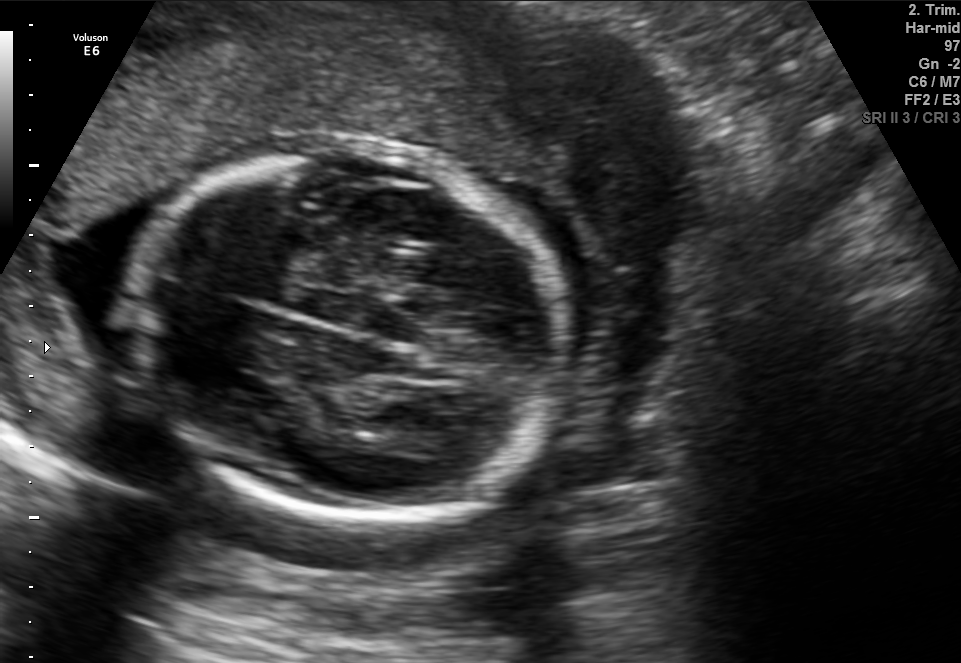
Fetal brain, trans-thalamic plane. Locate the fetal head and, if visible, the cavum septum pellucidum (CSP) and lateral ventricle (LV). Give bounding boxes as [x1,y1,x2,y2].

Head: [122,147,572,520]